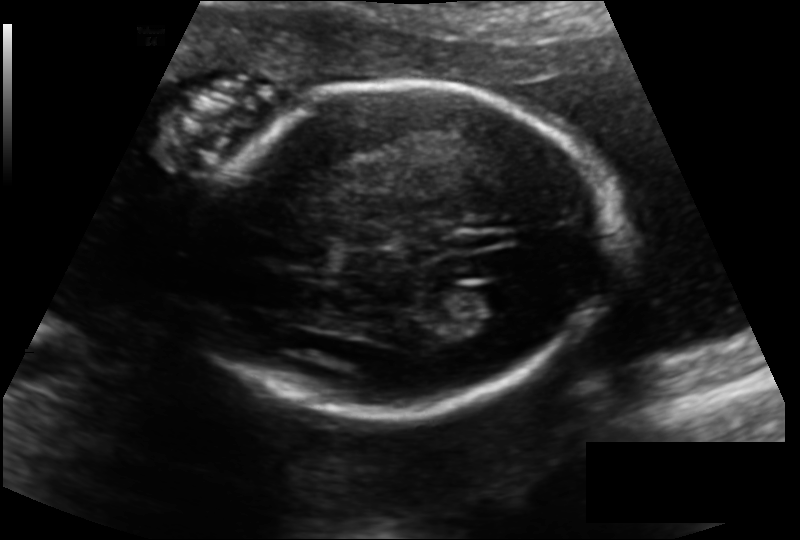
In this fetal head ultrasound, give the bounding box of the fetal head. Image width: 115.4 mm.

[194,82,613,416]